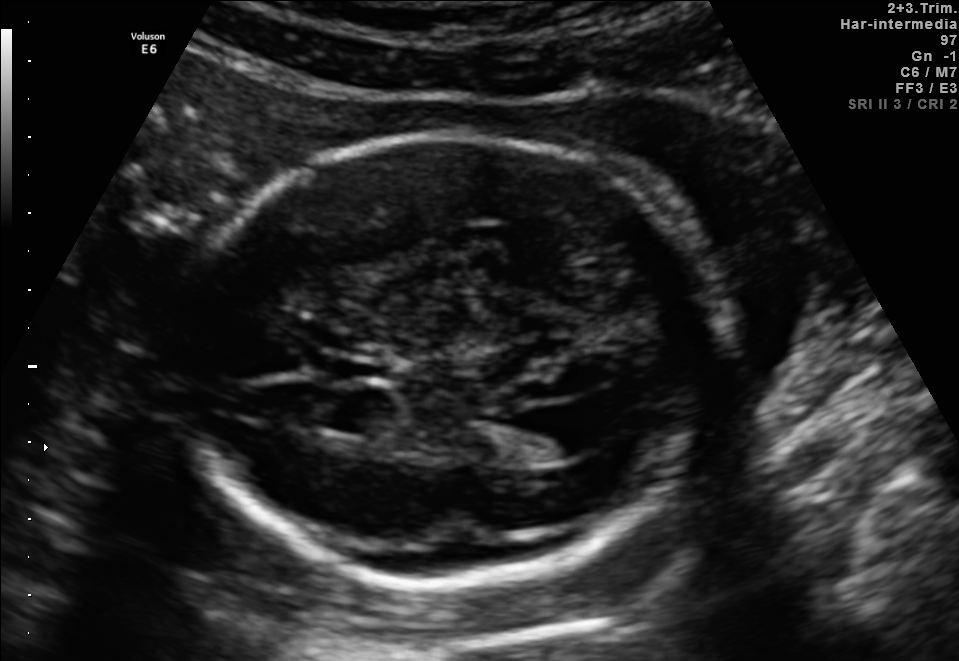
Fetal brain, trans-ventricular plane. Where is the cavum septum pellucidum?

CSP bounding box: [325,359,389,379]